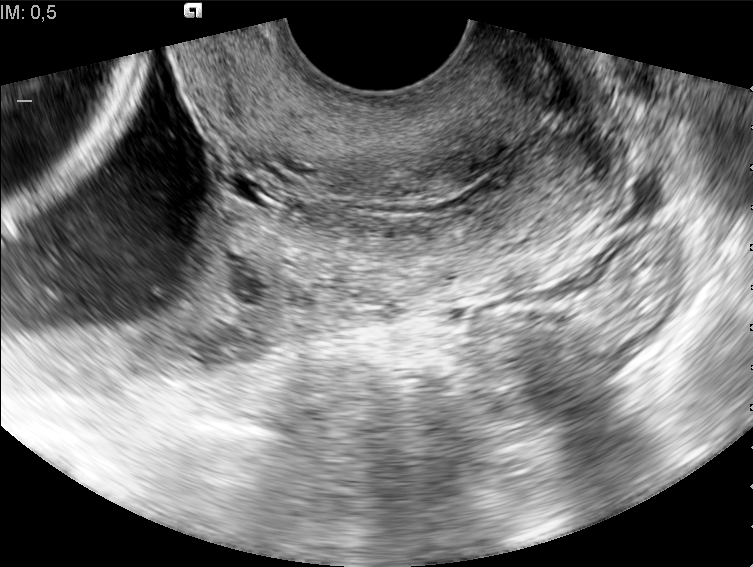
Which standard ultrasound plane is shown: fetal abdomen, fetal brain, fetal femur, fetal thorax, maternal cervix, or other? If it's fetal brain and one of the three standard brain planes (trans-thalamic, trans-cerebellum, trans-ventricular), name which.

Maternal cervix